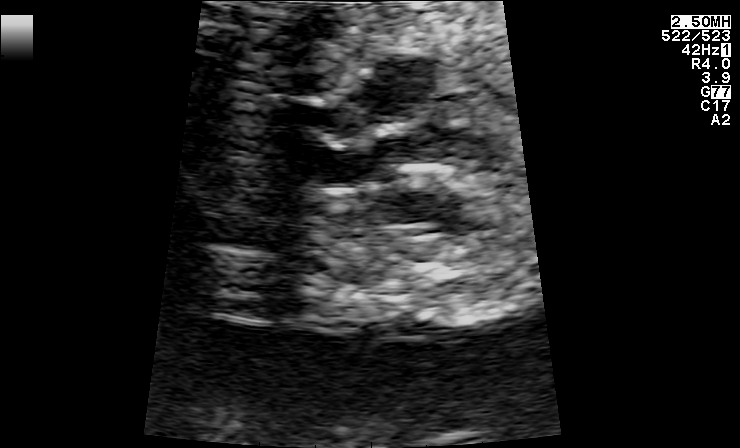
Which standard ultrasound plane is shown: fetal abdomen, fetal brain, fetal femur, fetal thorax, maternal cervix, or other? If it's fetal brain and one of the three standard brain planes (trans-thalamic, trans-cerebellum, trans-ventricular), name which.

Other